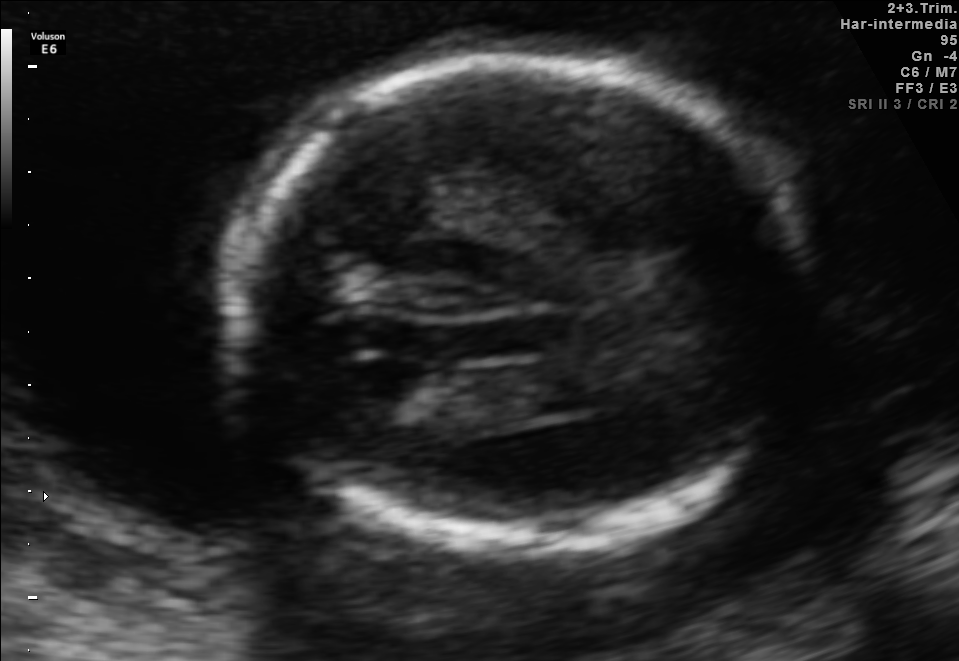
In this fetal brain, trans-ventricular plane, give bounding boxes for the head outline, cavum septum pellucidum (CSP), and lateral ventricle (LV), where visible.

Head: [213,50,830,559]